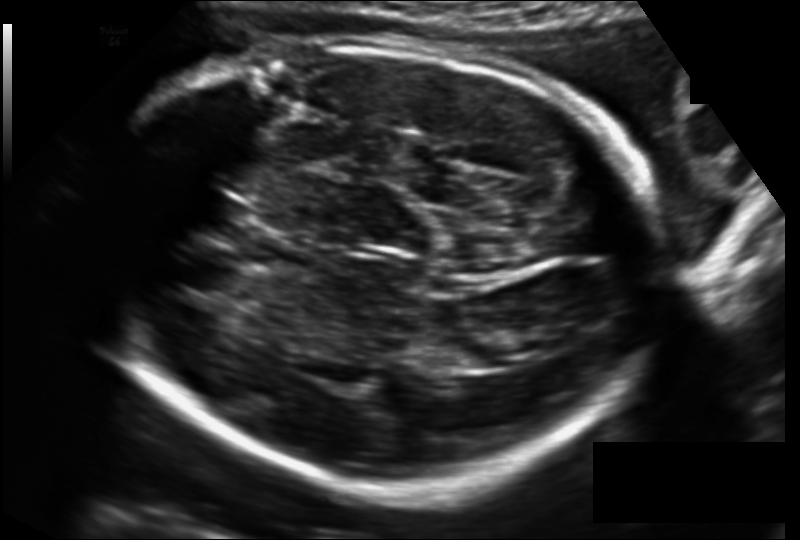
Fetal head ultrasound. Image width: 133.8 mm. Give [x1,y1,x2,y2] bounding boxes for each visible structure among: fetal head, CSP, LV.

Head: [98,40,660,489]